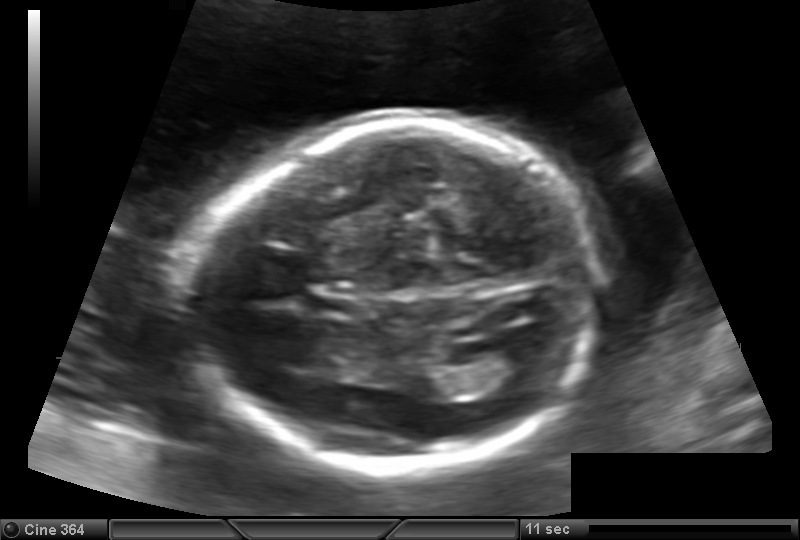
Fetal head ultrasound. Image width: 115.2 mm. Locate the lateral ventricle.

Lateral ventricle: [472,338,544,394]